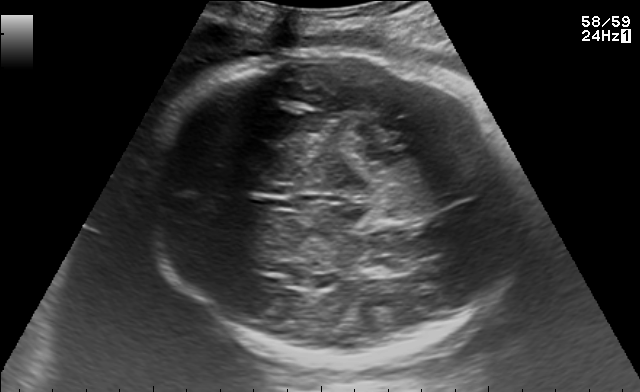
Fetal brain, trans-thalamic plane. Where is the lateral ventricle?

Lateral ventricle bounding box: [361,255,407,279]